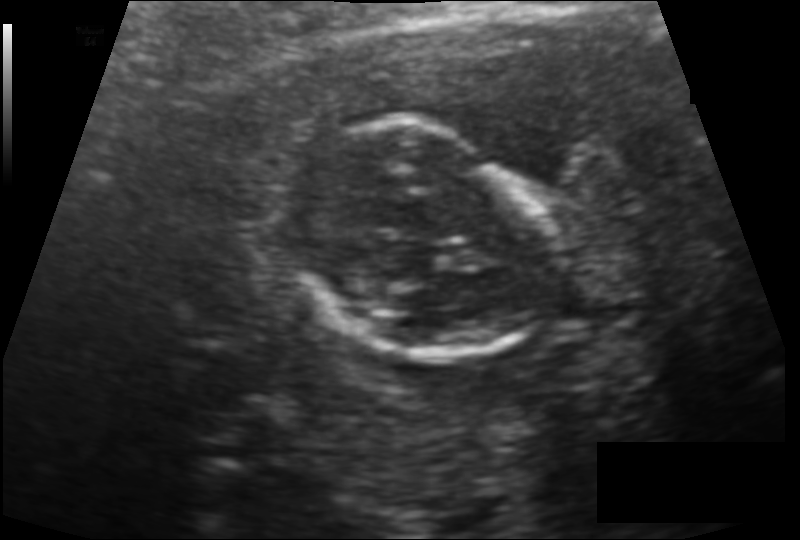
Fetal head ultrasound. Image width: 91.6 mm. Where is the fetal head?

Head bounding box: [283,122,552,361]